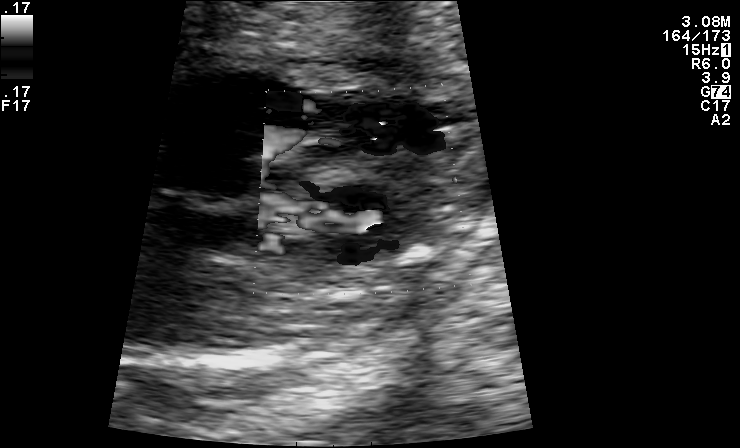
Identify the standard plane in this ultrasound image: fetal abdomen, fetal brain, fetal femur, fetal thorax, maternal cervix, or other. If it's fetal brain and one of the three standard brain planes (trans-thalamic, trans-cerebellum, trans-ventricular), name which.

Other